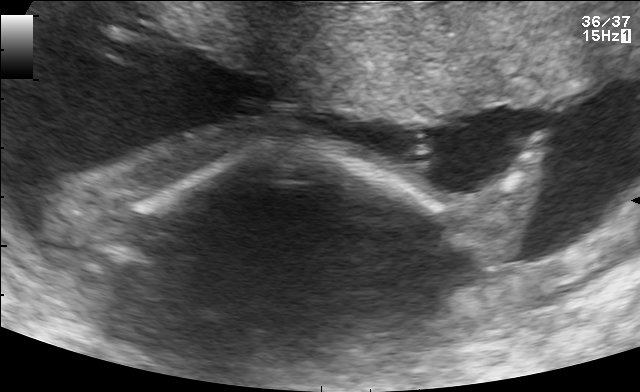
This is a 2D ultrasound frame. Does it show fetal abdomen, fetal brain, fetal femur, fetal thorax, maternal cervix, or other? If it's fetal brain and one of the three standard brain planes (trans-thalamic, trans-cerebellum, trans-ventricular), name which.

Other